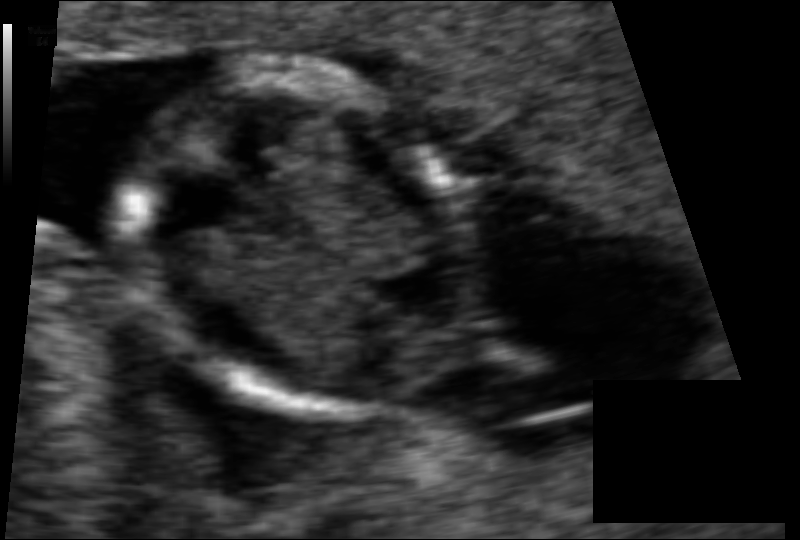
Fetal head ultrasound. Image width: 52.2 mm. Locate the fetal head.

Head: [126,72,481,421]